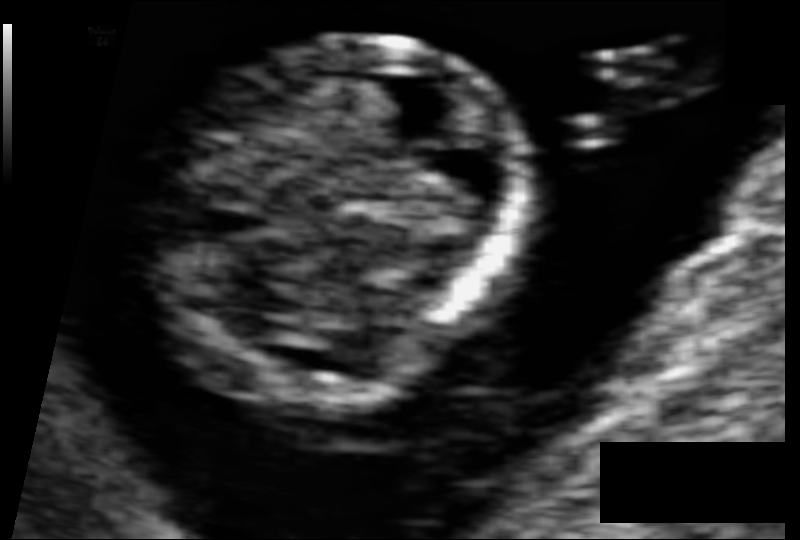
Fetal head ultrasound. Image width: 43.4 mm. Give [x1,y1,x2,y2] bounding boxes for each visible structure among: fetal head, CSP, LV.

Head: [142,36,525,408]